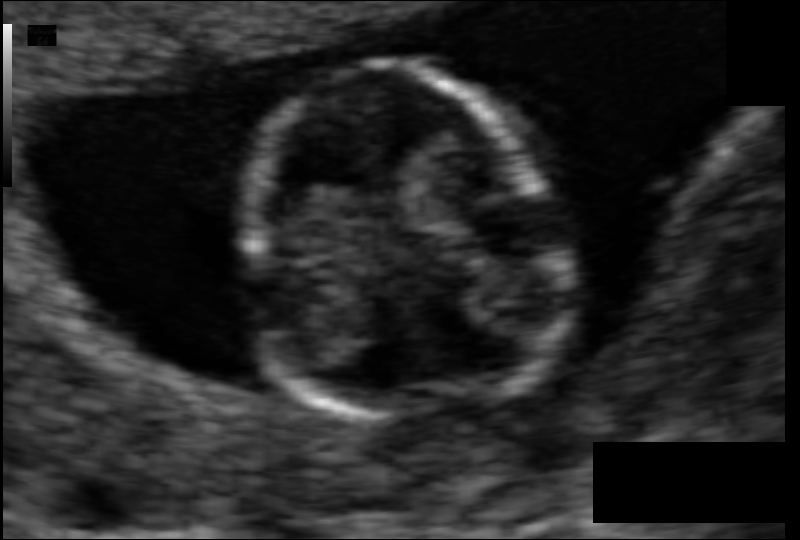
In this fetal head ultrasound, give bounding boxes for the head outline, cavum septum pellucidum (CSP), and lateral ventricle (LV), where visible. Image width: 49.5 mm.

Head: [240,65,561,416]